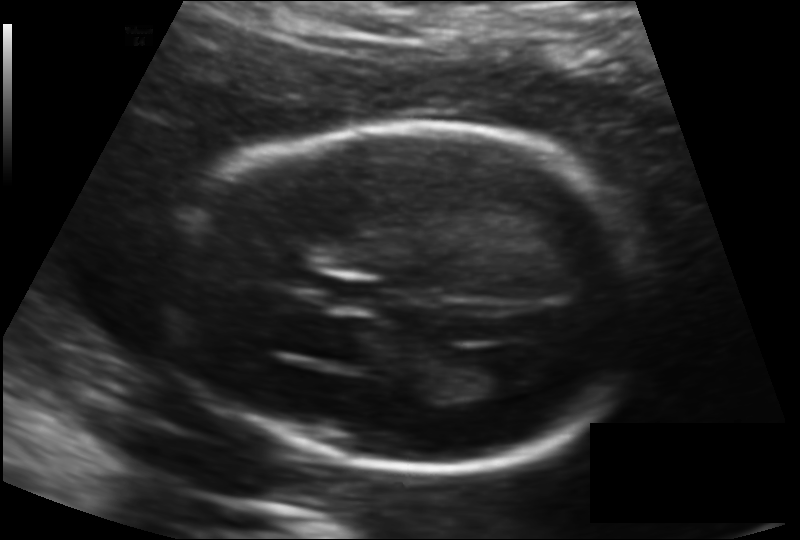
Fetal head ultrasound. Image width: 108.1 mm. Locate the lateral ventricle.

Lateral ventricle: [470,359,521,397]